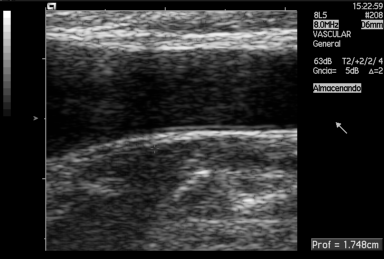
Identify the standard plane in this ultrasound image: fetal abdomen, fetal brain, fetal femur, fetal thorax, maternal cervix, or other. If it's fetal brain and one of the three standard brain planes (trans-thalamic, trans-cerebellum, trans-ventricular), name which.

Other